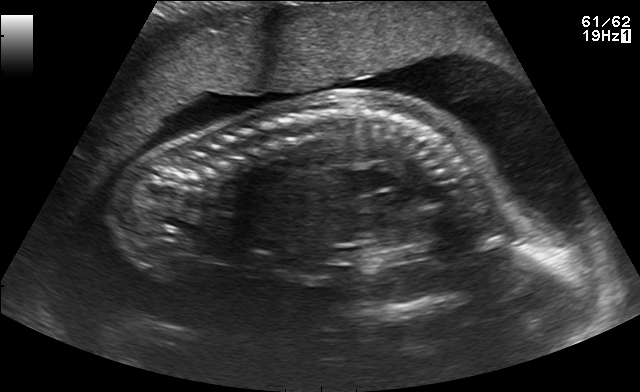
Which standard ultrasound plane is shown: fetal abdomen, fetal brain, fetal femur, fetal thorax, maternal cervix, or other? If it's fetal brain and one of the three standard brain planes (trans-thalamic, trans-cerebellum, trans-ventricular), name which.

Other